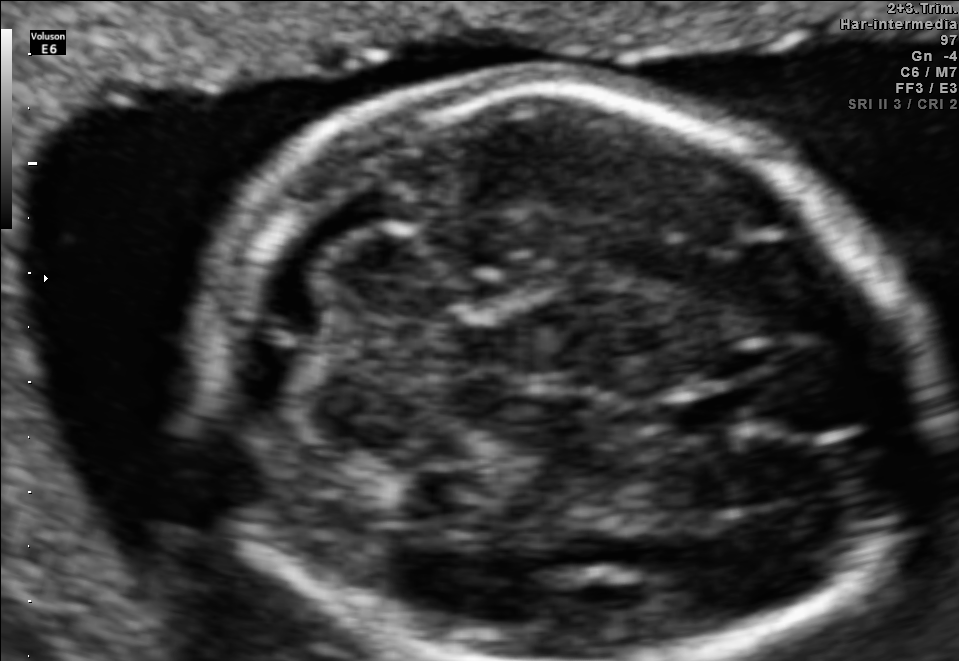
Fetal brain, trans-cerebellum plane. Locate the fetal head and, if visible, the cavum septum pellucidum (CSP) and lateral ventricle (LV). Give bounding boxes as [x1,y1,x2,y2].

Head: [202,85,937,660]
CSP: [666,381,770,447]